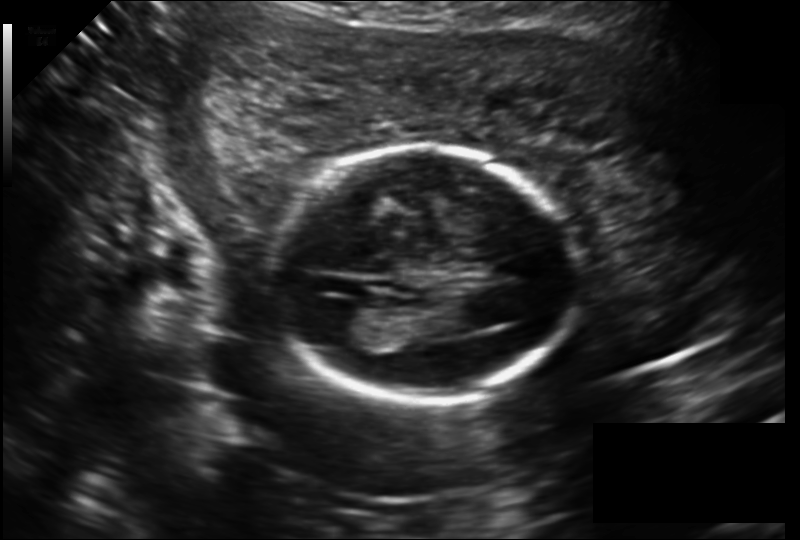
In this fetal head ultrasound, give bounding boxes for the head outline, cavum septum pellucidum (CSP), and lateral ventricle (LV), where visible. Image width: 142.0 mm.

Head: [269,146,574,404]
Lateral ventricle: [302,295,363,335]